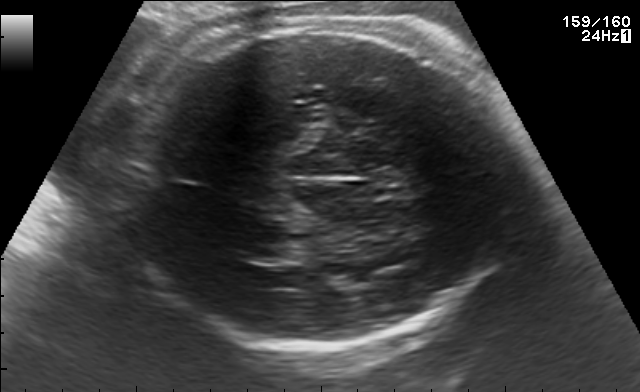
Fetal brain, trans-thalamic plane. Give [x1,y1,x2,y2] bounding boxes for each visible structure among: fetal head, CSP, LV.

Head: [115,16,526,348]